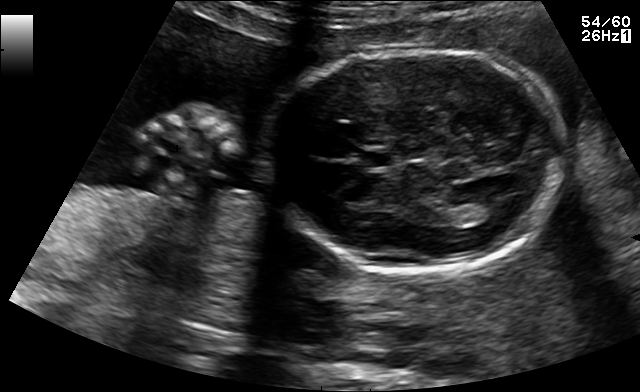
In this fetal brain, trans-thalamic plane, give bounding boxes for the head outline, cavum septum pellucidum (CSP), and lateral ventricle (LV), where visible.

Head: [264,50,565,270]
CSP: [362,151,395,168]
Lateral ventricle: [470,195,515,225]